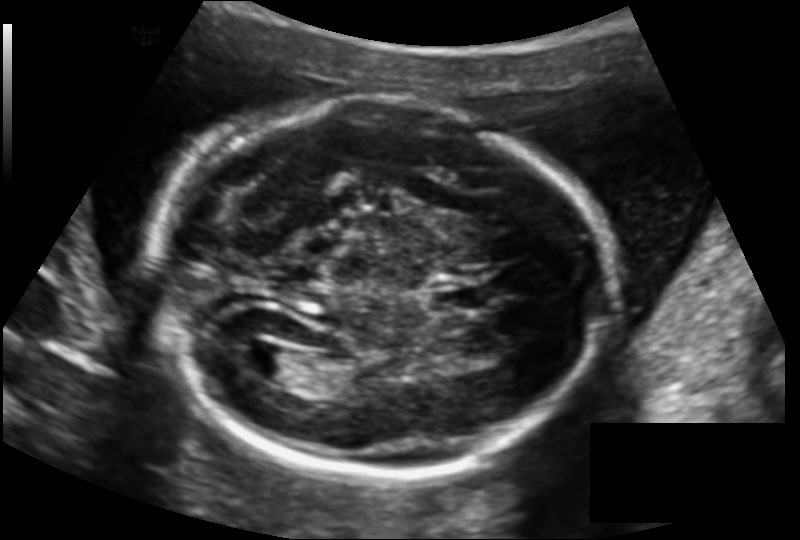
In this fetal head ultrasound, give the bounding box of the fetal head. Image width: 116.1 mm.

[155,103,608,475]